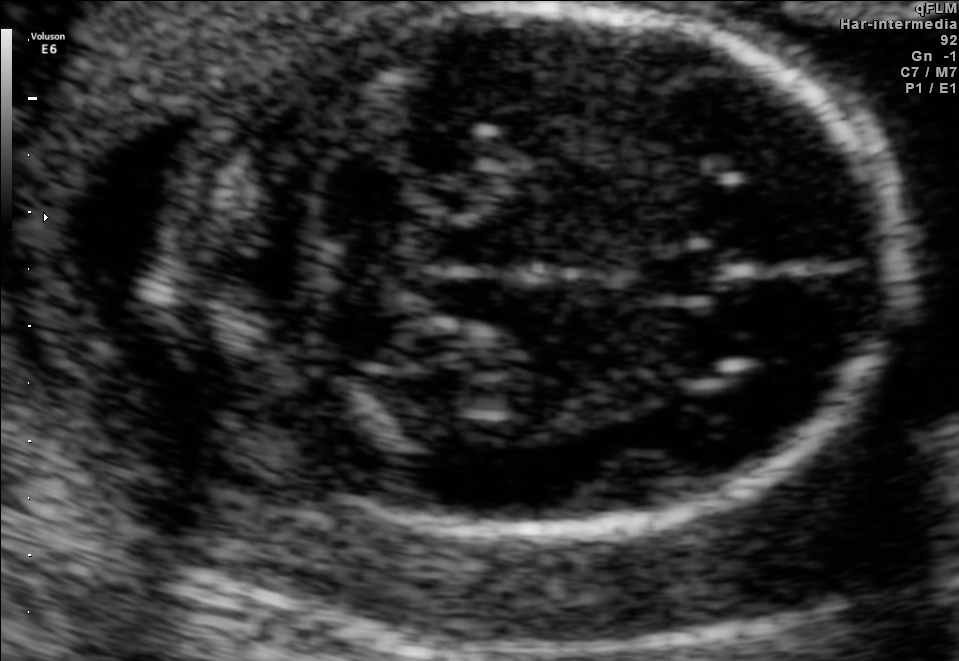
Fetal brain, trans-cerebellum plane. Locate the fetal head.

Head: [175,6,896,531]